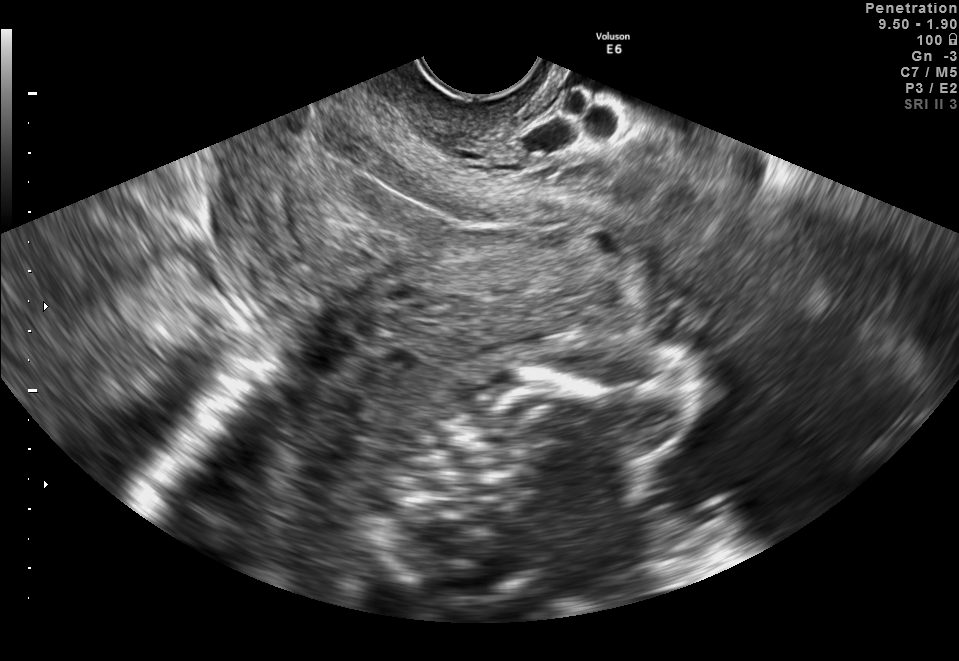
Identify the standard plane in this ultrasound image: fetal abdomen, fetal brain, fetal femur, fetal thorax, maternal cervix, or other. If it's fetal brain and one of the three standard brain planes (trans-thalamic, trans-cerebellum, trans-ventricular), name which.

Maternal cervix